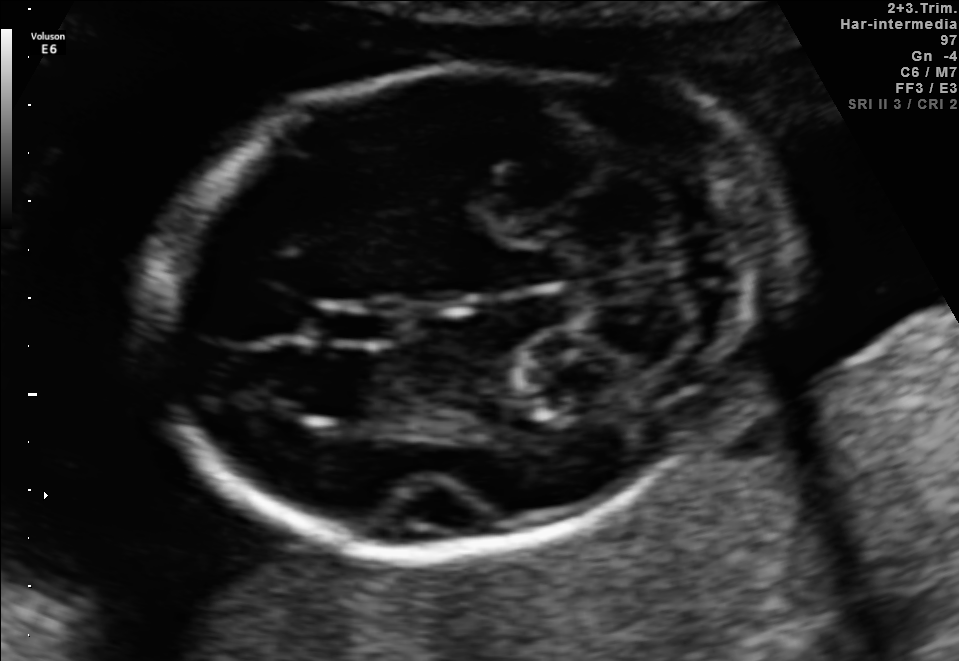
Fetal brain, trans-cerebellum plane. Locate the fetal head.

Head: [149,61,798,550]